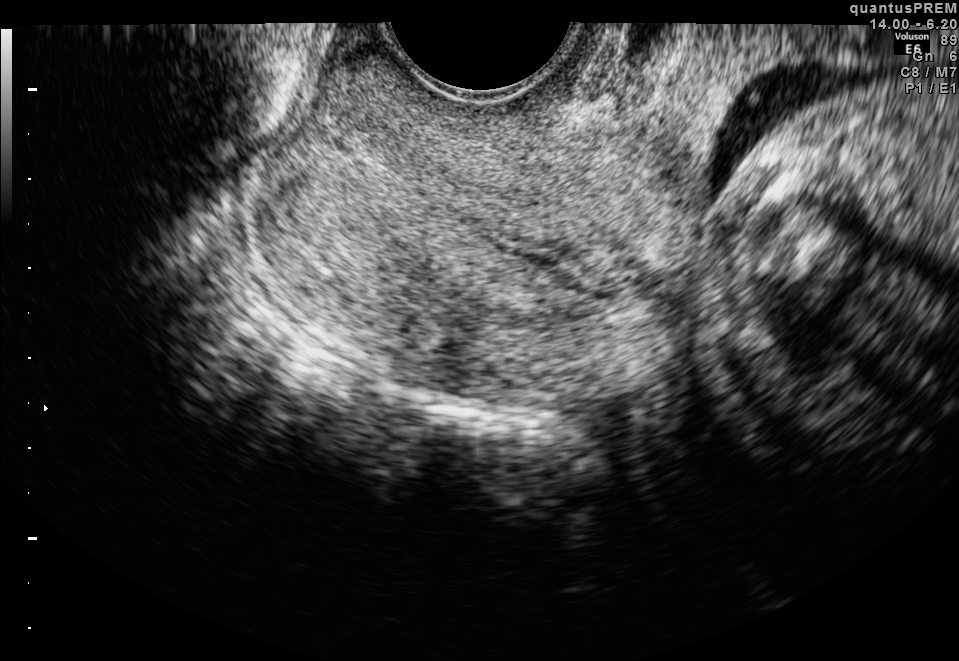
Which standard ultrasound plane is shown: fetal abdomen, fetal brain, fetal femur, fetal thorax, maternal cervix, or other? If it's fetal brain and one of the three standard brain planes (trans-thalamic, trans-cerebellum, trans-ventricular), name which.

Maternal cervix